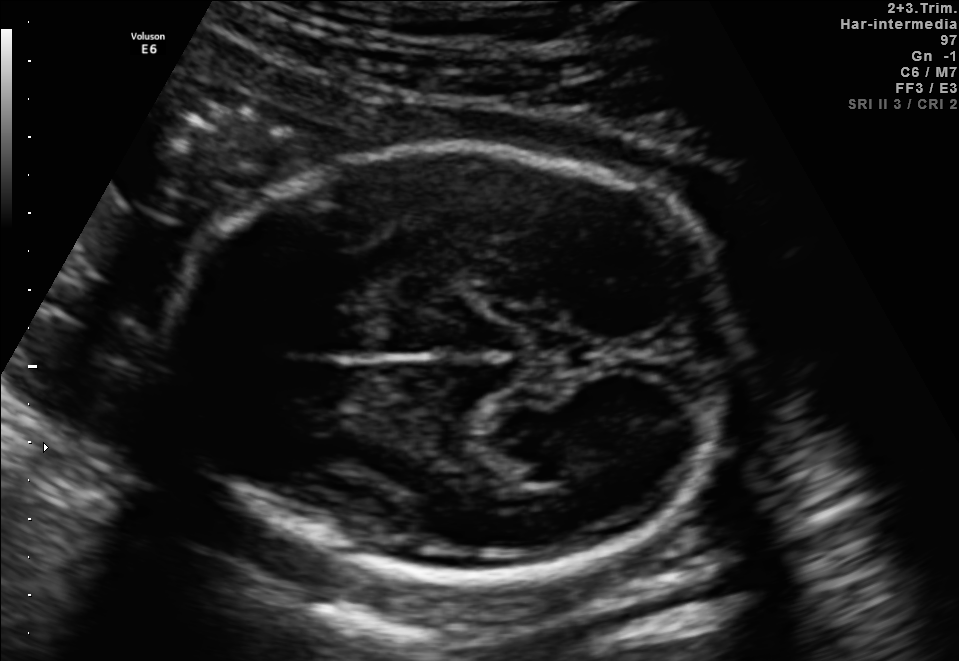
Fetal brain, trans-thalamic plane. Where is the fetal head?

Head bounding box: [166,144,733,579]